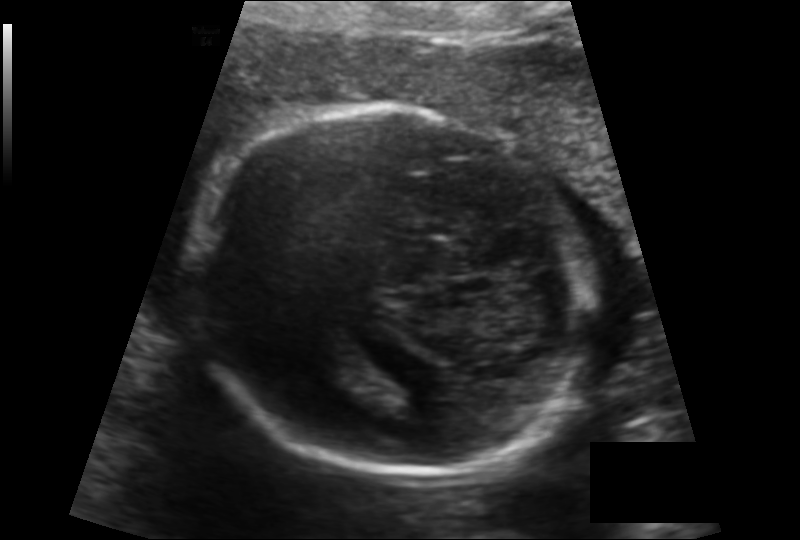
Fetal head ultrasound. Image width: 113.4 mm. Locate the fetal head.

Head: [189,106,593,473]